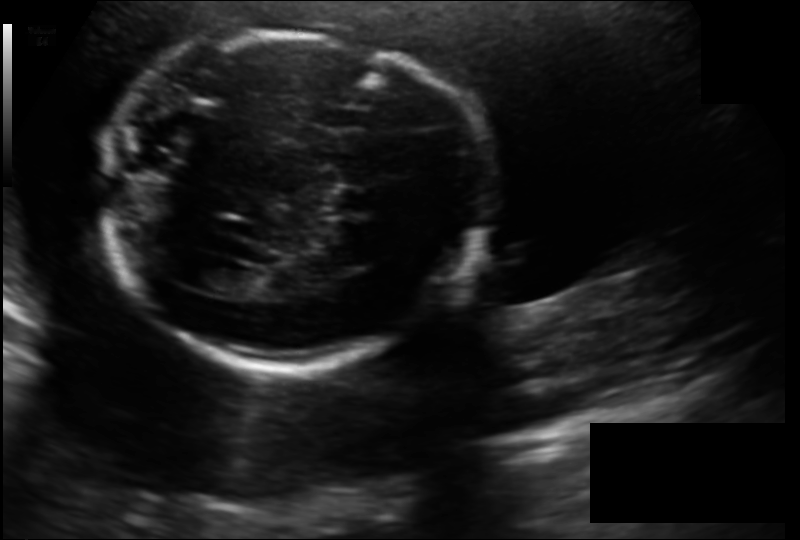
Fetal head ultrasound. Image width: 126.7 mm. Where is the cavum septum pellucidum?

CSP bounding box: [327,187,374,216]